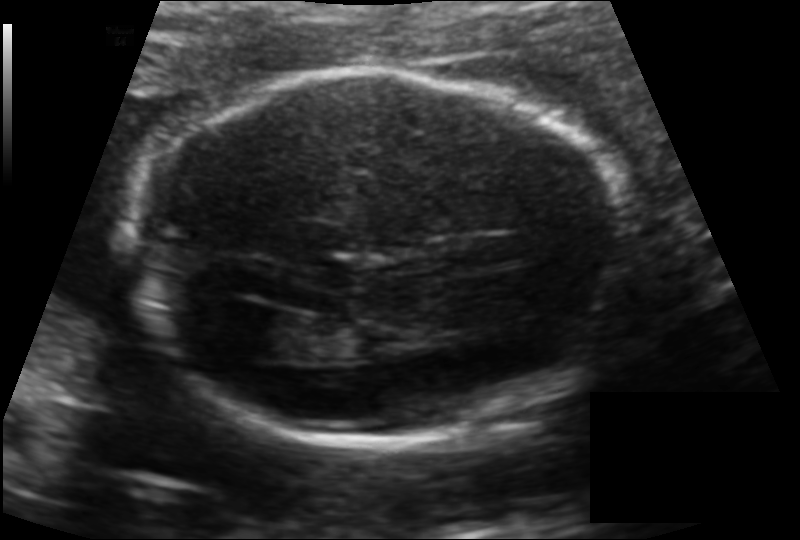
Fetal head ultrasound. Image width: 107.1 mm. Where is the lateral ventricle?

Lateral ventricle bounding box: [223,308,299,358]